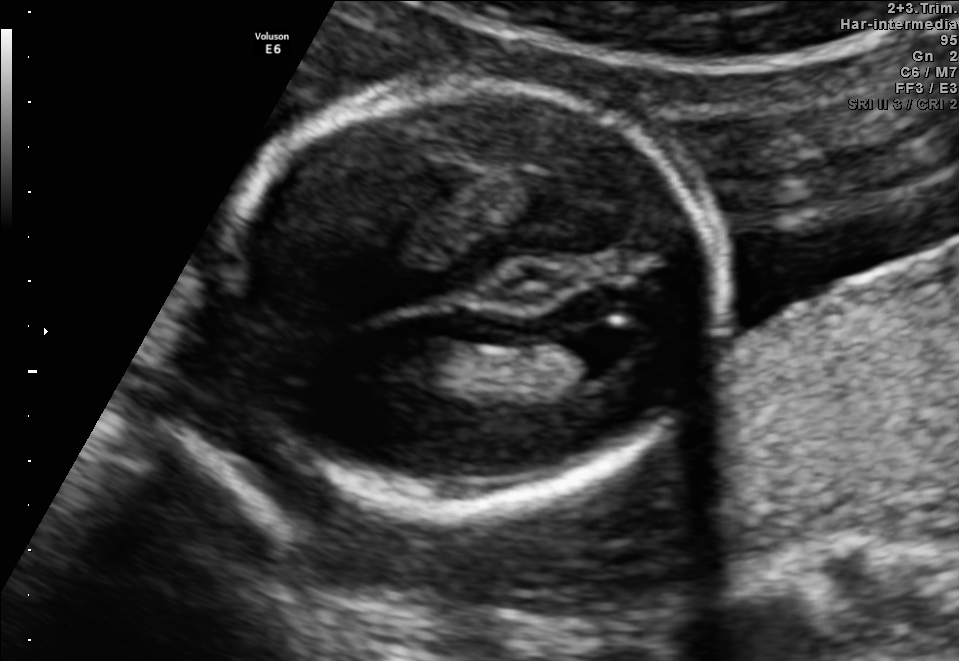
Fetal brain, trans-ventricular plane. Where is the fetal head?

Head bounding box: [208,72,735,521]